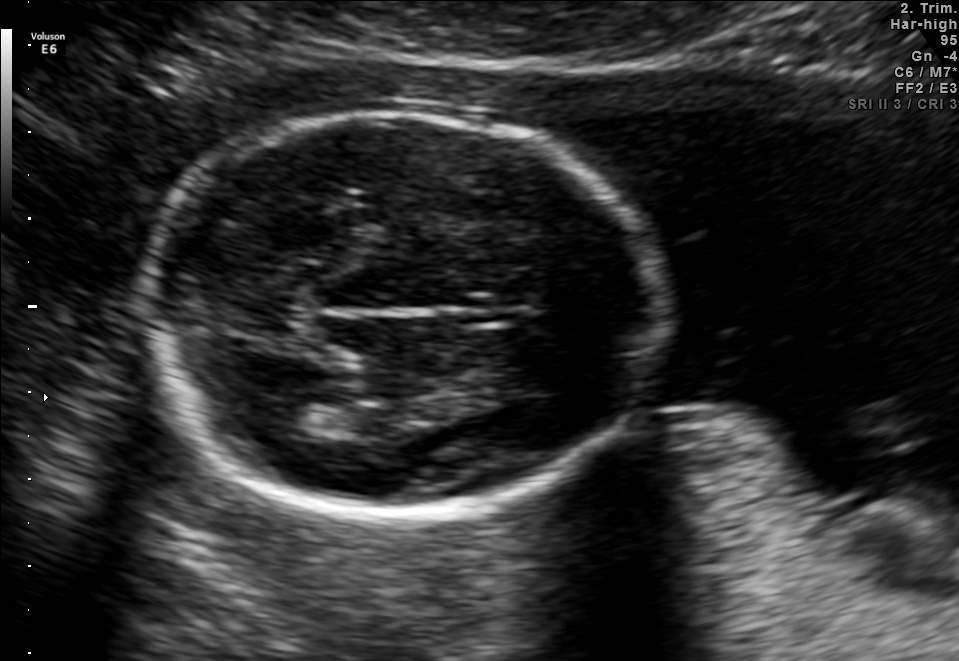
Classify this ultrasound image as one of these — fetal abdomen, fetal brain, fetal femur, fetal thorax, maternal cervix, or other. If it's fetal brain and one of the three standard brain planes (trans-thalamic, trans-cerebellum, trans-ventricular), name which.

Fetal brain (trans-thalamic plane)